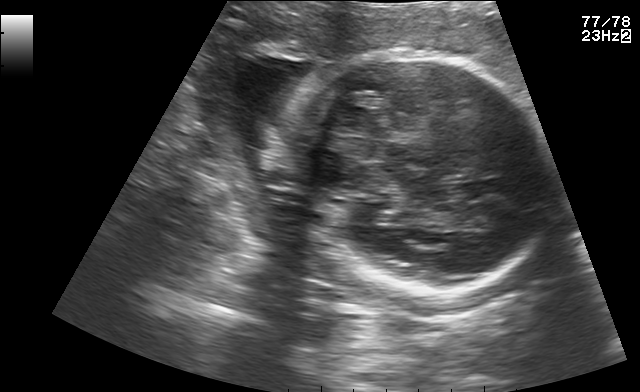
Fetal brain, trans-thalamic plane. Give [x1,y1,x2,y2] bounding boxes for each visible structure among: fetal head, CSP, LV.

Head: [290,46,550,293]